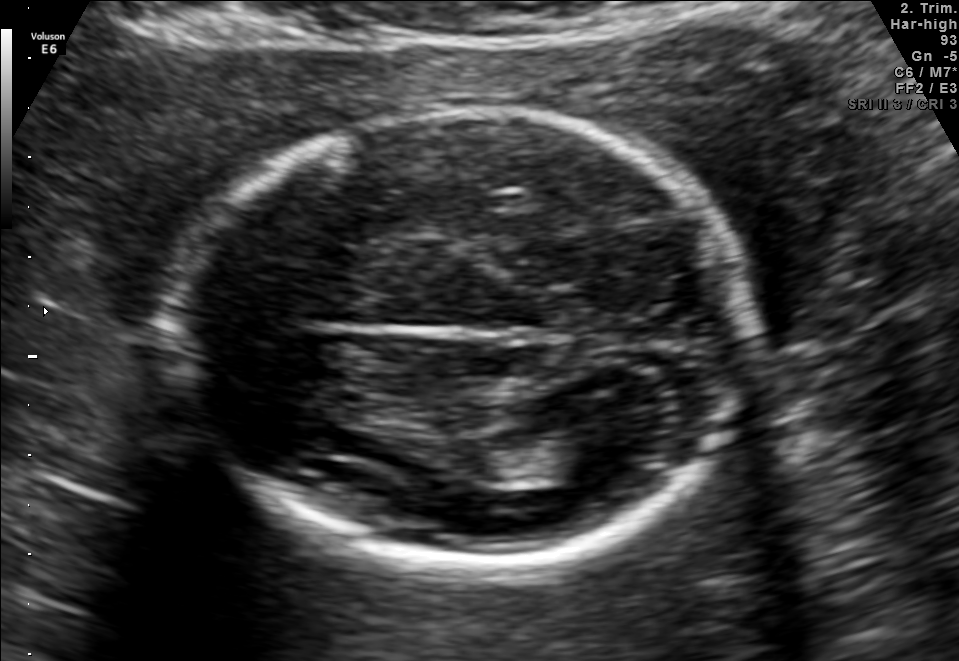
Fetal brain, trans-thalamic plane. Give [x1,y1,x2,y2] bounding boxes for each visible structure among: fetal head, CSP, LV.

Head: [171,107,752,564]
Lateral ventricle: [520,427,635,489]